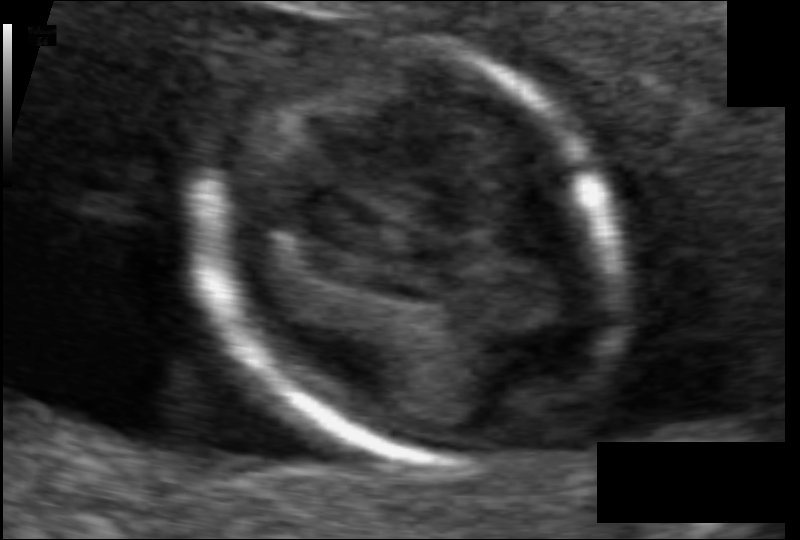
In this fetal head ultrasound, give bounding boxes for the head outline, cavum septum pellucidum (CSP), and lateral ventricle (LV), where visible. Image width: 48.9 mm.

Head: [215,36,620,465]